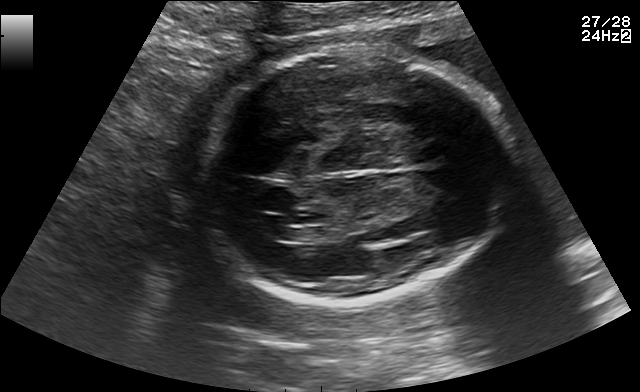
Which standard ultrasound plane is shown: fetal abdomen, fetal brain, fetal femur, fetal thorax, maternal cervix, or other? If it's fetal brain and one of the three standard brain planes (trans-thalamic, trans-cerebellum, trans-ventricular), name which.

Fetal brain (trans-ventricular plane)